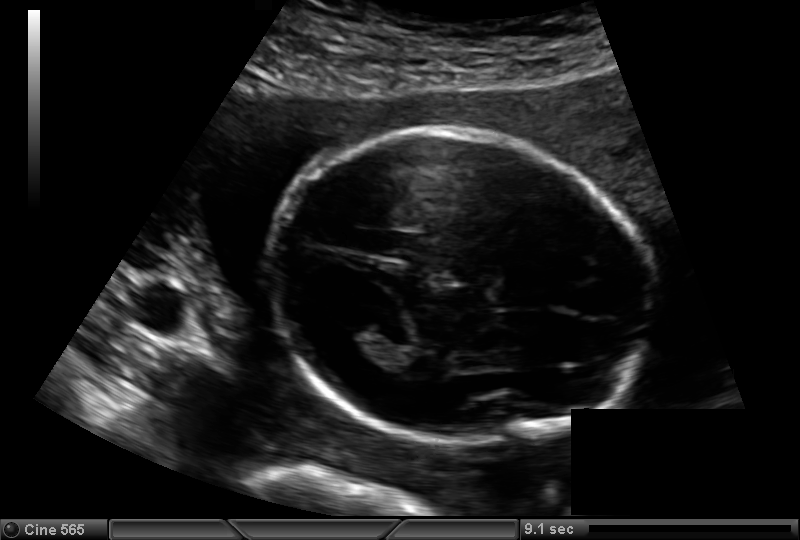
Estimate the fetal head circumference from this 2D ultrasound.

Head circumference: 160.4 mm (image width 113.5 mm).